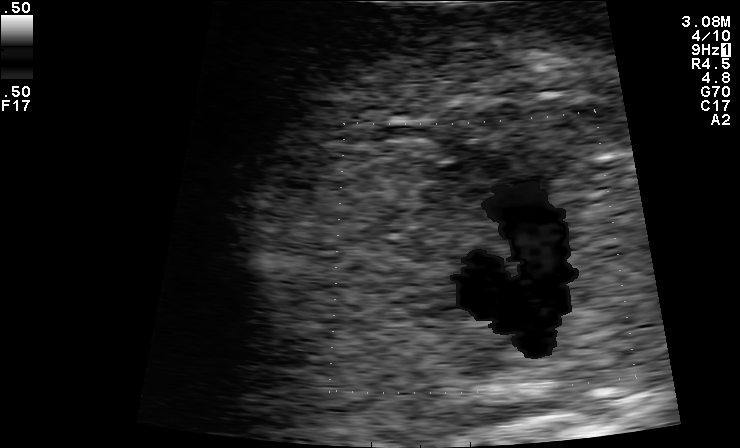
Identify the standard plane in this ultrasound image: fetal abdomen, fetal brain, fetal femur, fetal thorax, maternal cervix, or other. If it's fetal brain and one of the three standard brain planes (trans-thalamic, trans-cerebellum, trans-ventricular), name which.

Other